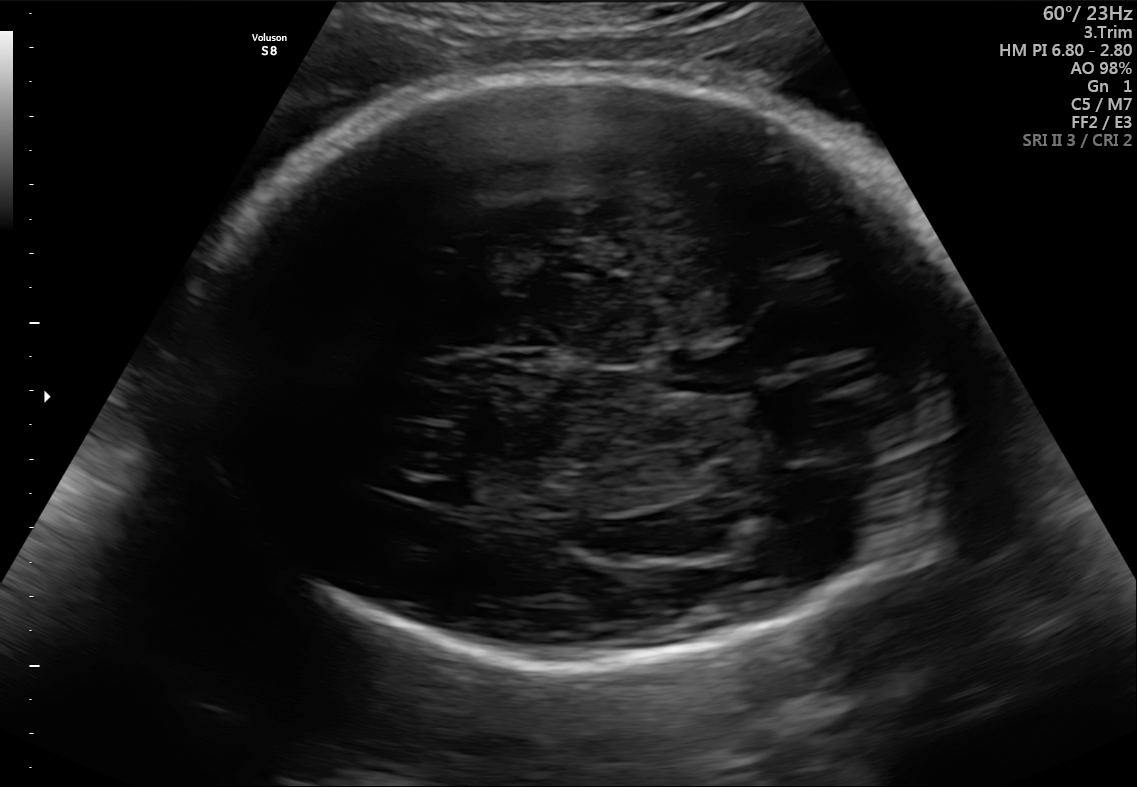
In this fetal brain, trans-thalamic plane, give the bounding box of the lateral ventricle.

[427,479,484,505]